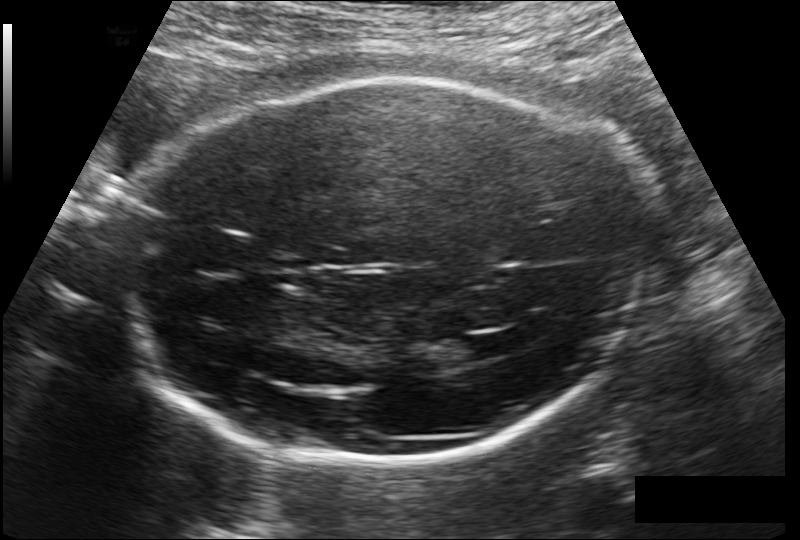
What is the fetal head circumference? Image width is 142.1 mm.

262.3 mm